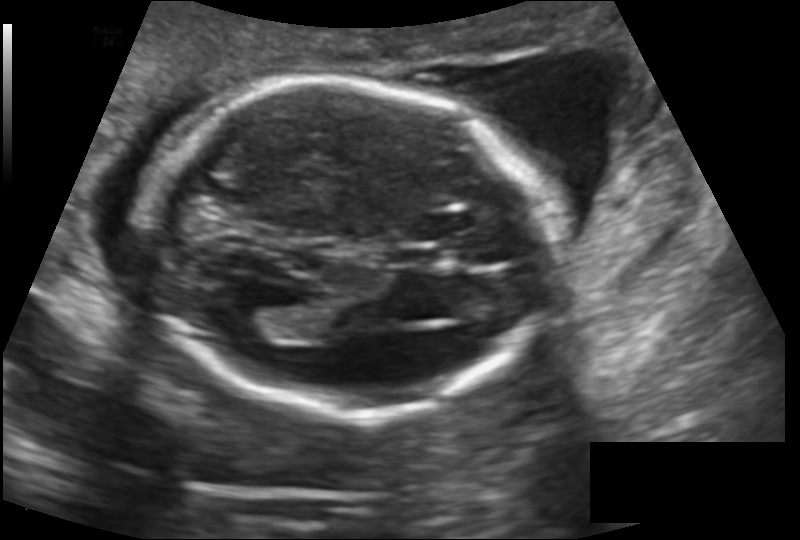
Estimate the fetal head circumference from this 2D ultrasound.

Head circumference: 175.0 mm (image width 116.4 mm).